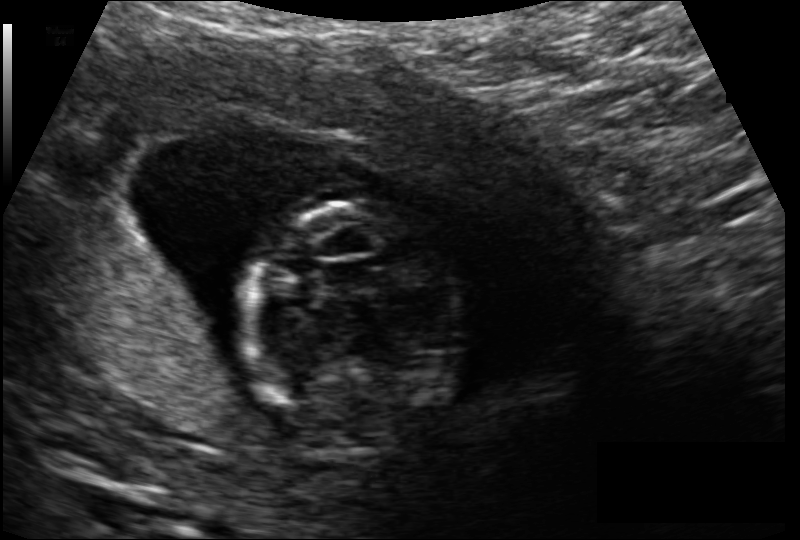
Fetal head ultrasound. Image width: 94.0 mm. Locate the fetal head.

Head: [241,199,467,455]